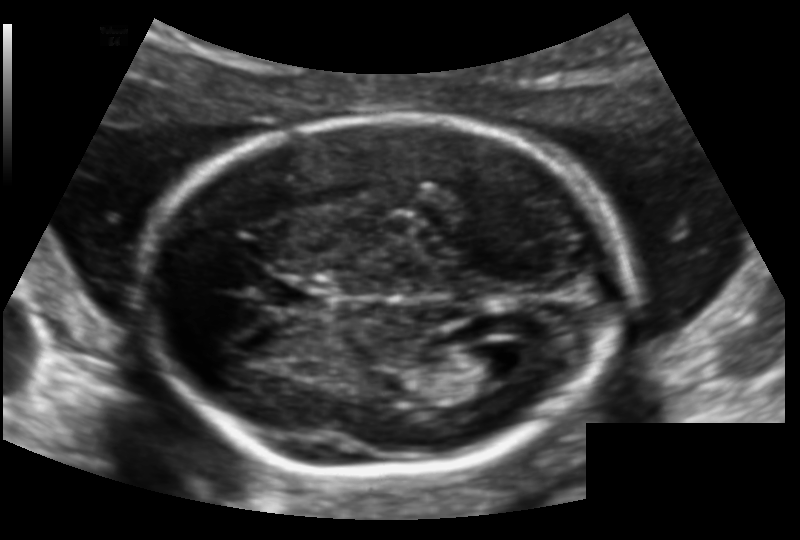
Fetal head ultrasound. Image width: 102.0 mm. Locate the lateral ventricle.

Lateral ventricle: [452,337,520,390]